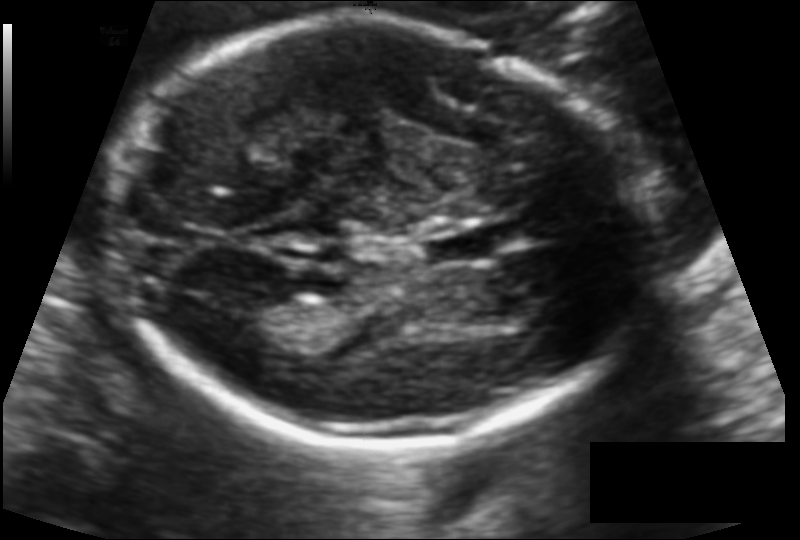
Estimate the fetal head circumference from this 2D ultrasound. Image width: 90.9 mm.

Head circumference: 179.2 mm.